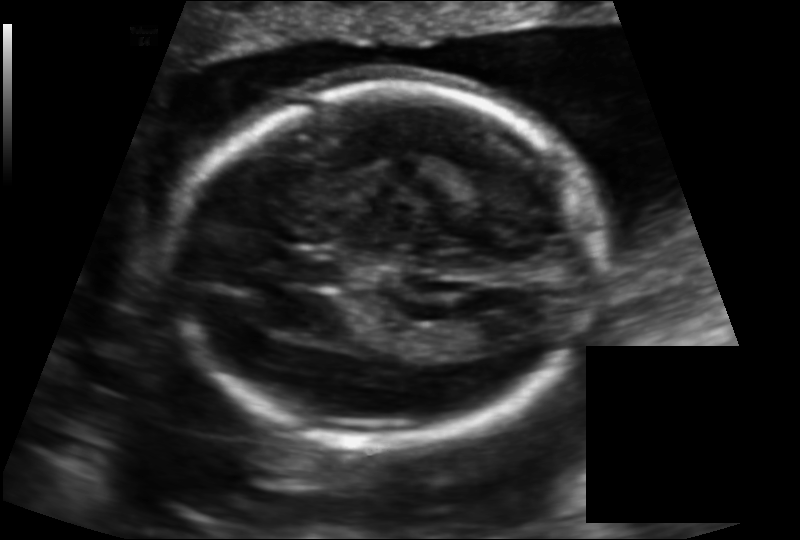
Fetal head ultrasound. Image width: 106.6 mm. Locate the cavum septum pellucidum.

CSP: [286,253,339,284]